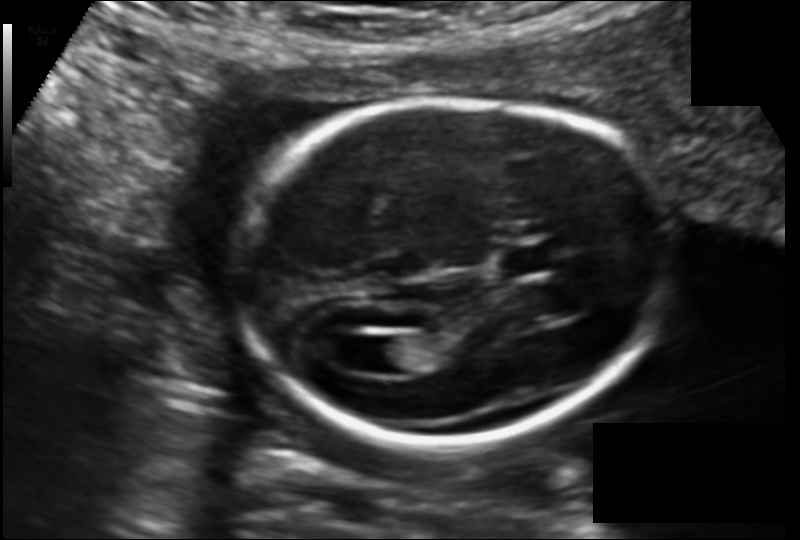
Fetal head ultrasound. Image width: 107.8 mm. Where is the cavum septum pellucidum?

CSP bounding box: [495,239,564,280]